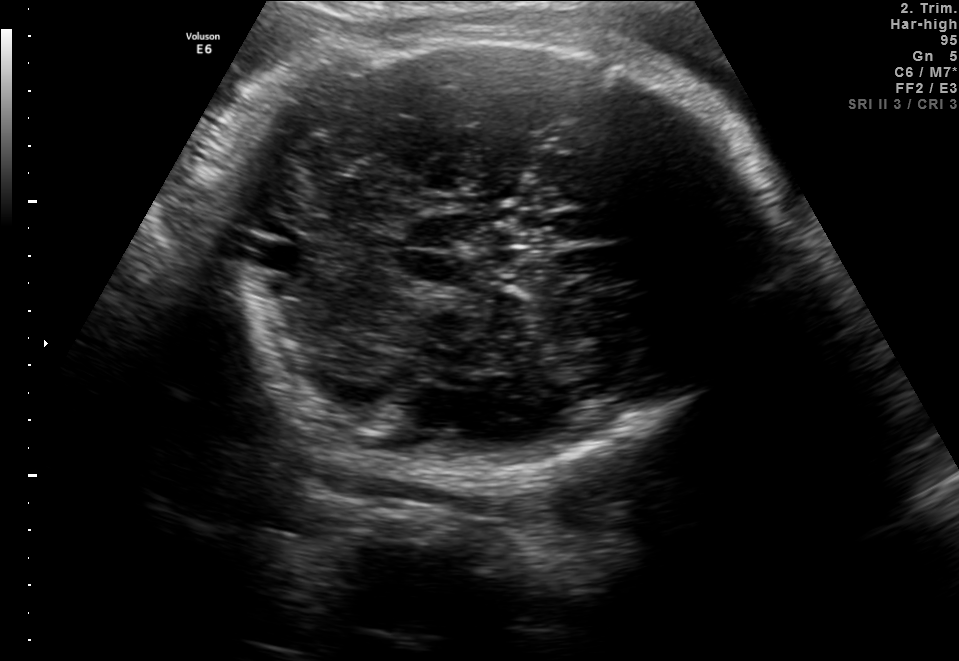
In this fetal brain, trans-cerebellum plane, give bounding boxes for the head outline, cavum septum pellucidum (CSP), and lateral ventricle (LV), where visible.

Head: [217,28,778,475]